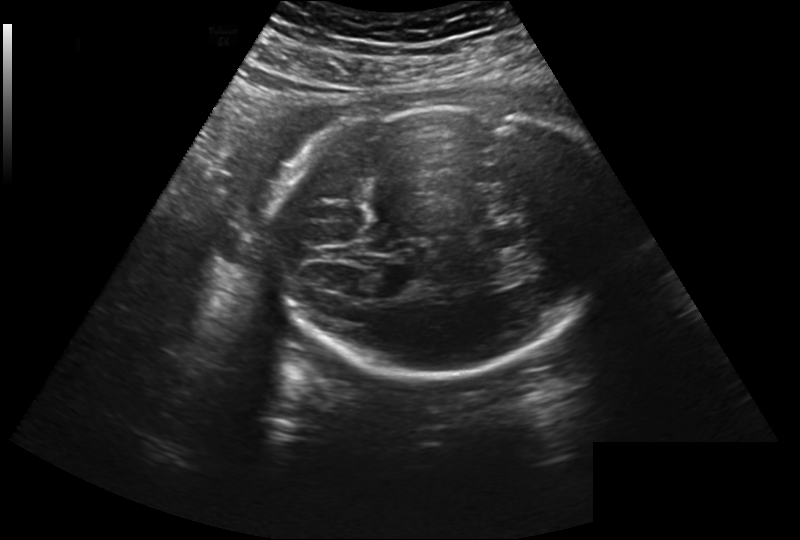
Fetal head ultrasound. Image width: 208.3 mm. Give [x1,y1,x2,y2] bounding boxes for each visible structure among: fetal head, CSP, LV.

Head: [268,105,622,377]
CSP: [477,223,522,251]
Lateral ventricle: [320,263,372,298]